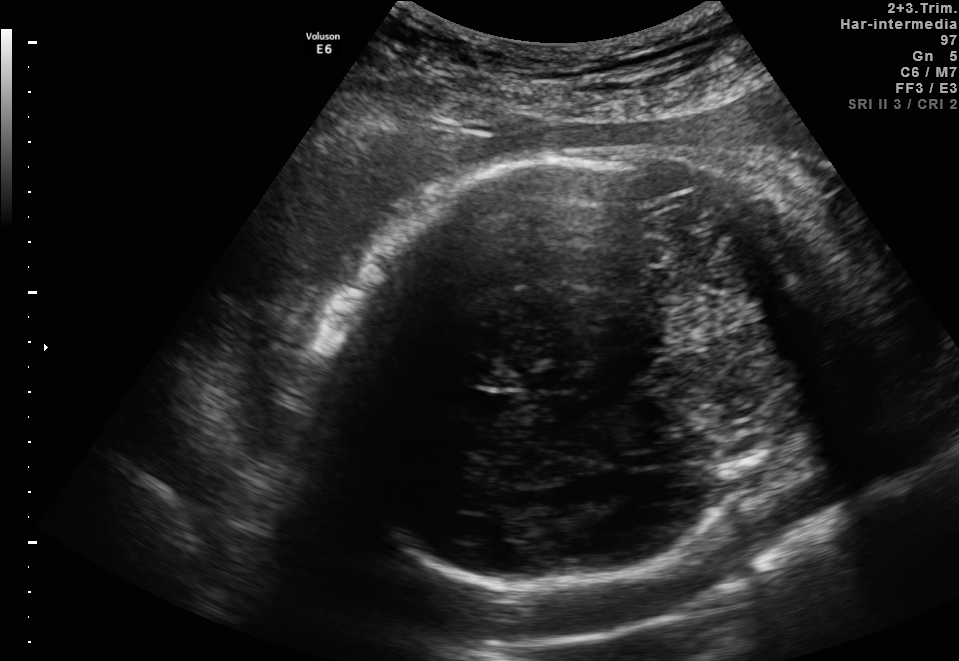
In this fetal brain, trans-thalamic plane, give bounding boxes for the head outline, cavum septum pellucidum (CSP), and lateral ventricle (LV), where visible.

Head: [323,148,806,587]